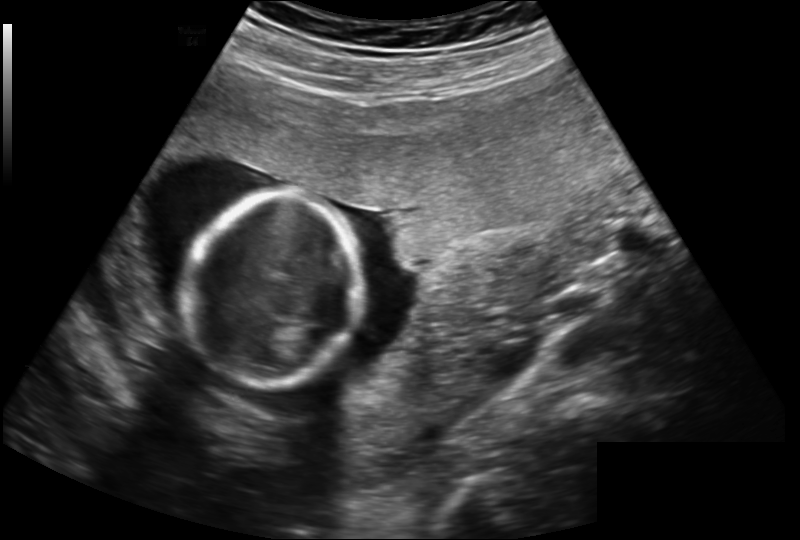
From this fetal ultrasound, estimate the head circumference (image width 161.5 mm).

Head circumference: 120.1 mm.